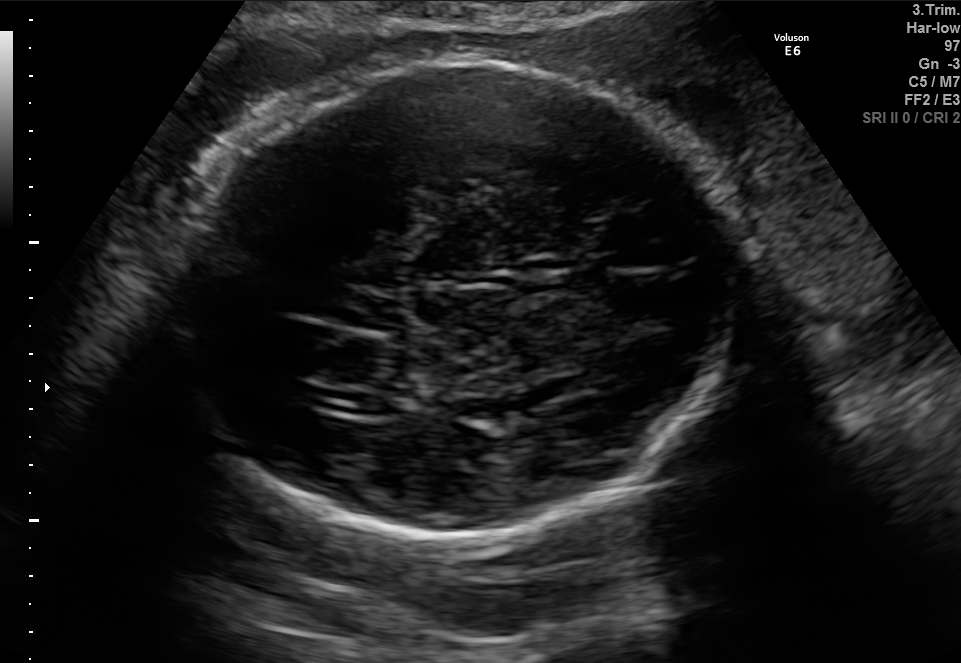
Fetal brain, trans-ventricular plane. Where is the lateral ventricle?

Lateral ventricle bounding box: [347,392,392,419]